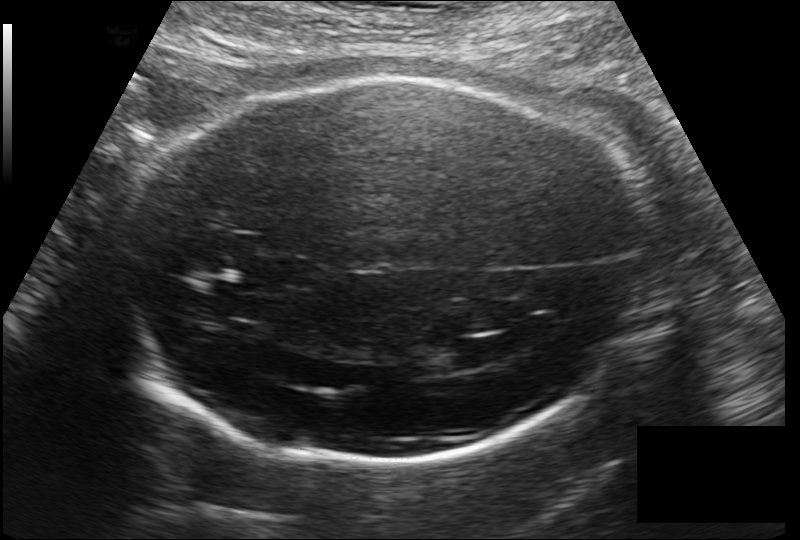
From this fetal ultrasound, estimate the head circumference (image width 142.0 mm).

Head circumference: 263.5 mm.